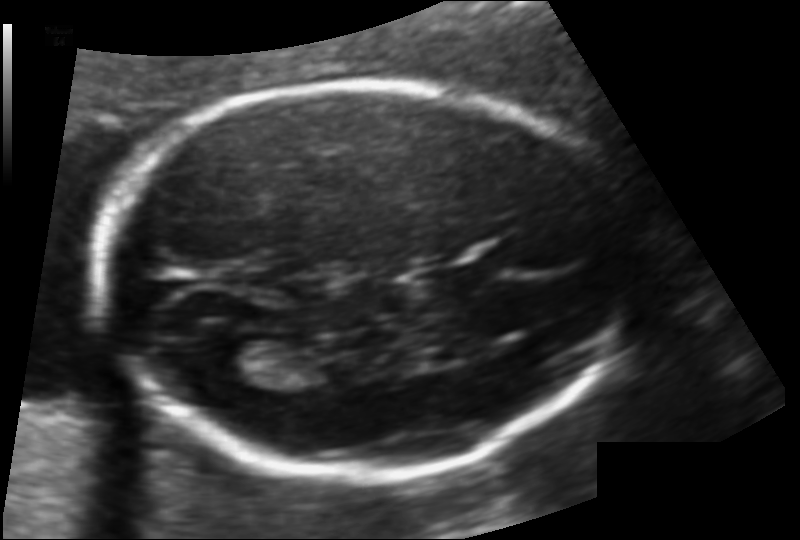
Estimate the fetal head circumference from this 2D ultrasound.

Head circumference: 177.9 mm (image width 93.3 mm).